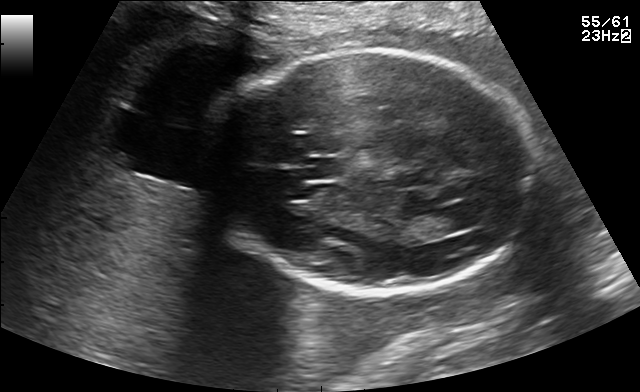
Fetal brain, trans-thalamic plane. Give [x1,y1,x2,y2] bounding boxes for each visible structure among: fetal head, CSP, LV.

Head: [209,49,538,290]
CSP: [308,158,342,179]
Lateral ventricle: [399,204,466,247]